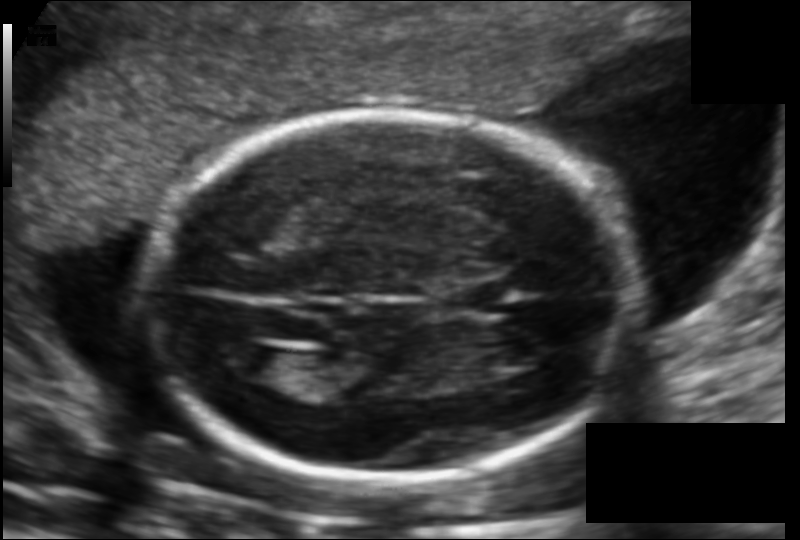
In this fetal head ultrasound, give bounding boxes for the head outline, cavum septum pellucidum (CSP), and lateral ventricle (LV), where visible. Image width: 98.4 mm.

Head: [144,113,631,481]
CSP: [438,278,501,321]
Lateral ventricle: [215,336,286,387]